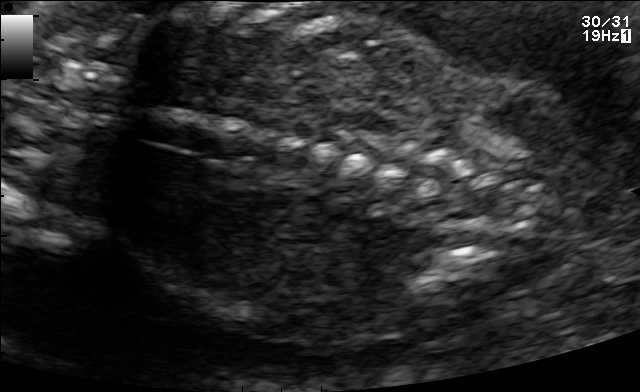
Classify this ultrasound image as one of these — fetal abdomen, fetal brain, fetal femur, fetal thorax, maternal cervix, or other. If it's fetal brain and one of the three standard brain planes (trans-thalamic, trans-cerebellum, trans-ventricular), name which.

Other